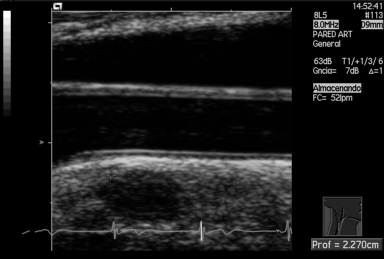
This is a 2D ultrasound frame. Does it show fetal abdomen, fetal brain, fetal femur, fetal thorax, maternal cervix, or other? If it's fetal brain and one of the three standard brain planes (trans-thalamic, trans-cerebellum, trans-ventricular), name which.

Other